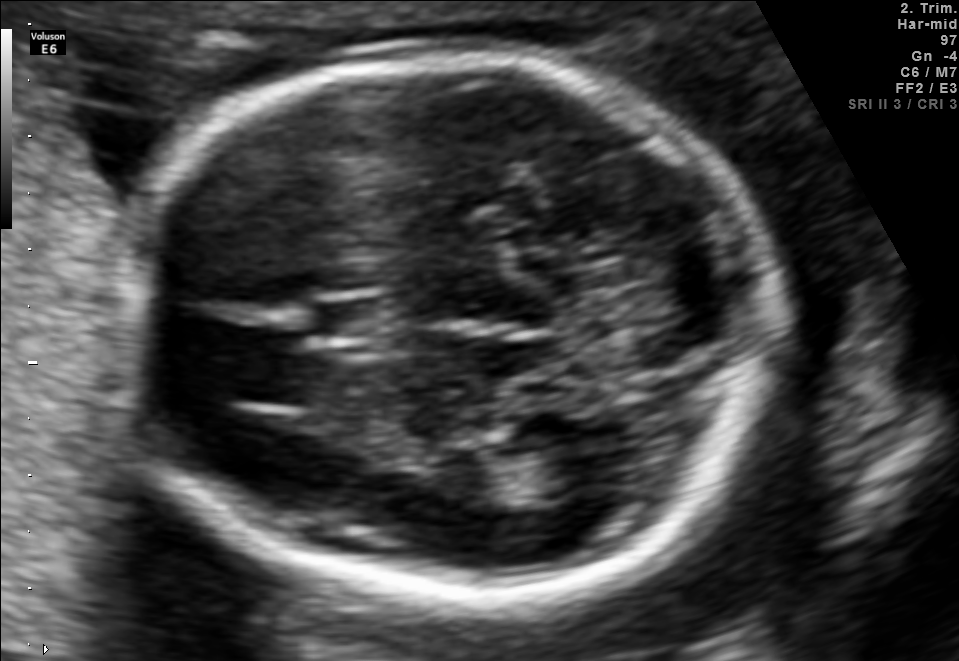
Fetal brain, trans-thalamic plane. Locate the fetal head and, if visible, the cavum septum pellucidum (CSP) and lateral ventricle (LV). Give bounding boxes as [x1,y1,x2,y2].

Head: [110,53,779,586]
CSP: [311,297,400,341]
Lateral ventricle: [480,433,609,511]